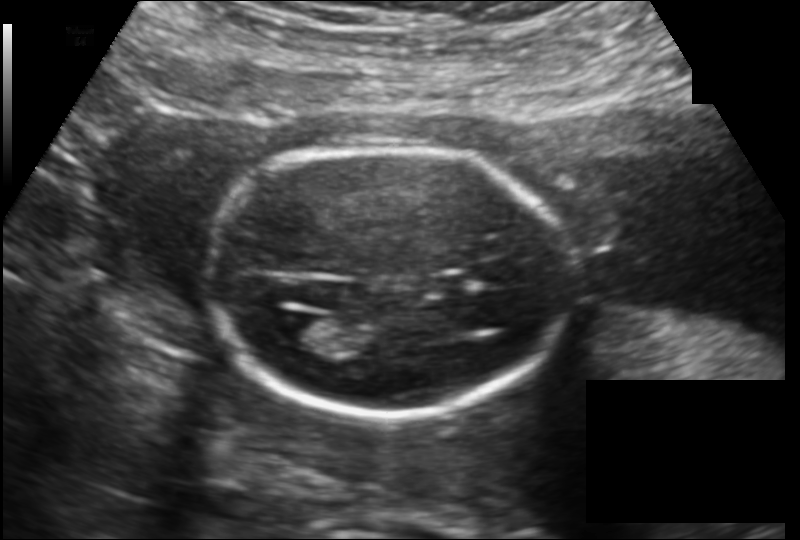
What is the fetal head circumference? Image width is 119.1 mm.

156.6 mm